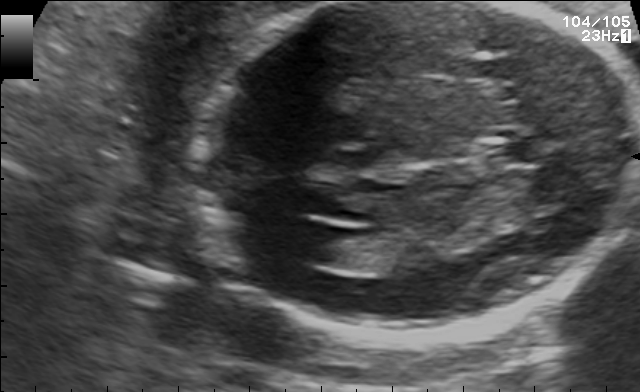
In this fetal brain, trans-ventricular plane, give bounding boxes for the cavum septum pellucidum (CSP) and lateral ventricle (LV), where visible.

CSP: [486,141,539,165]
Lateral ventricle: [278,215,349,268]